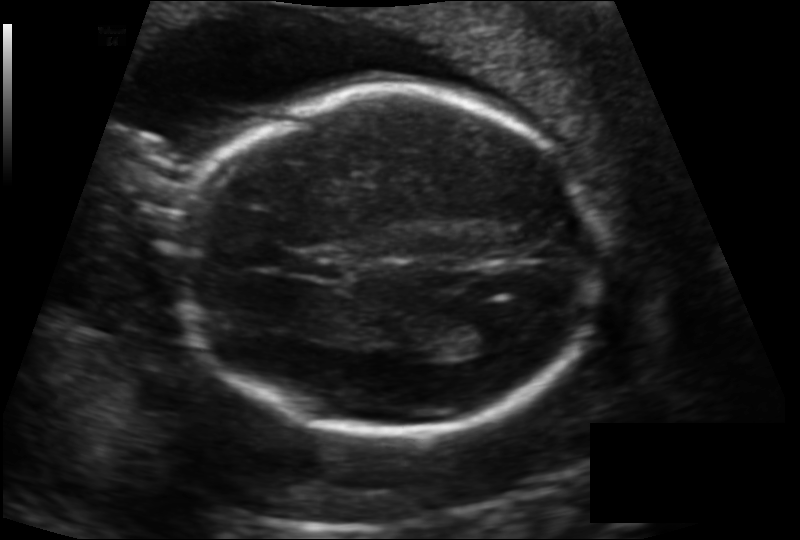
From this fetal ultrasound, estimate the head circumference (image width 113.2 mm).

Head circumference: 176.6 mm.